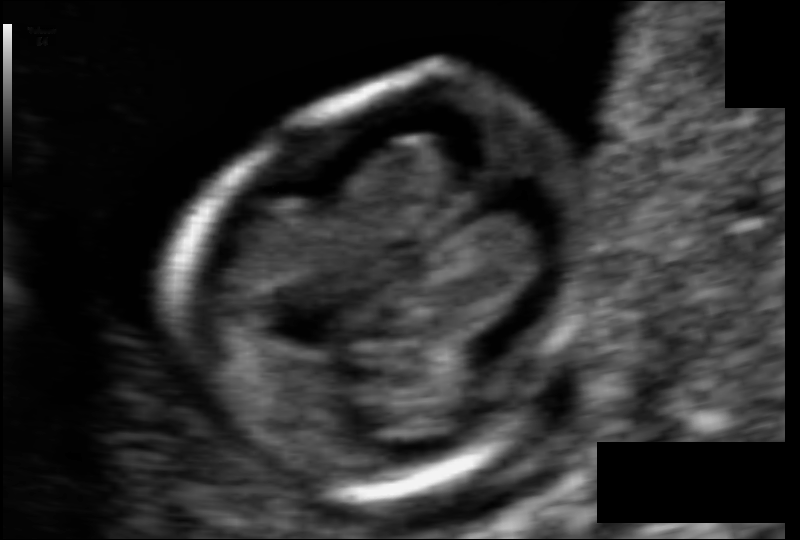
Estimate the fetal head circumference from this 2D ultrasound.

Head circumference: 73.0 mm (image width 44.1 mm).